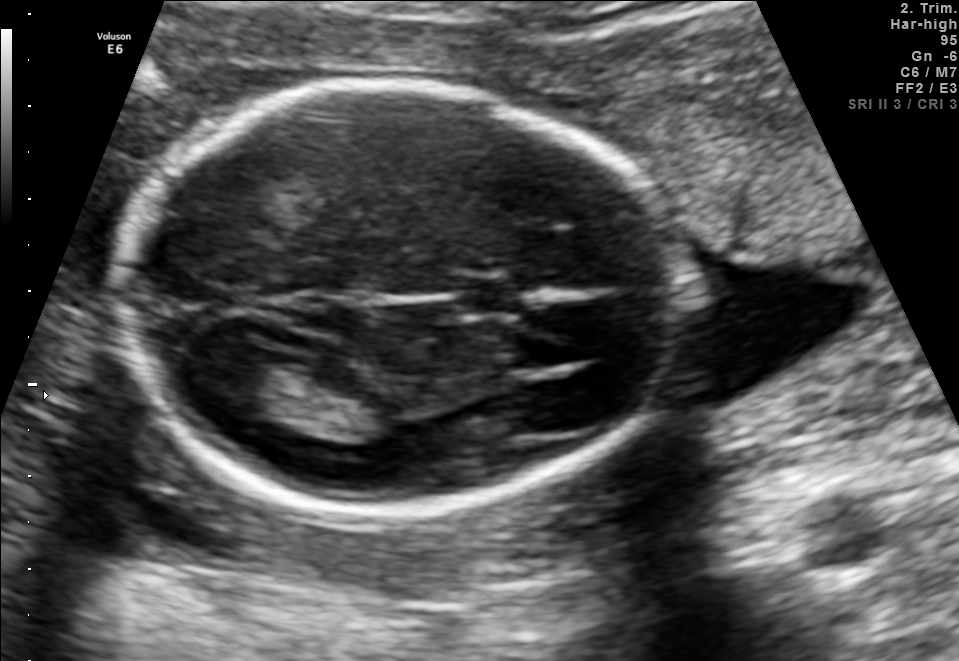
This is a 2D ultrasound frame. Does it show fetal abdomen, fetal brain, fetal femur, fetal thorax, maternal cervix, or other? If it's fetal brain and one of the three standard brain planes (trans-thalamic, trans-cerebellum, trans-ventricular), name which.

Fetal brain (trans-thalamic plane)